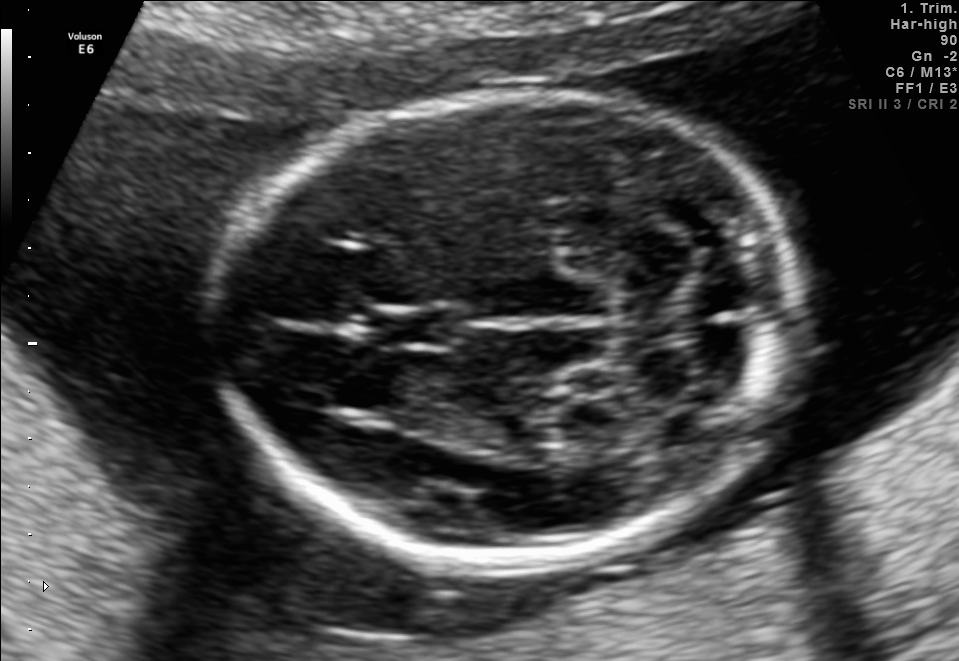
Fetal brain, trans-cerebellum plane. Locate the fetal head.

Head: [226,91,795,564]